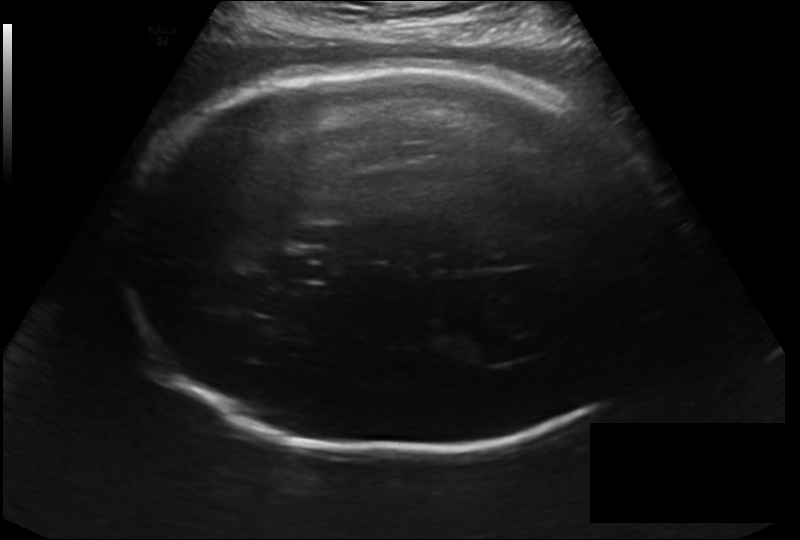
Fetal head ultrasound. Image width: 171.6 mm. Locate the lateral ventricle.

Lateral ventricle: [467,334,531,369]